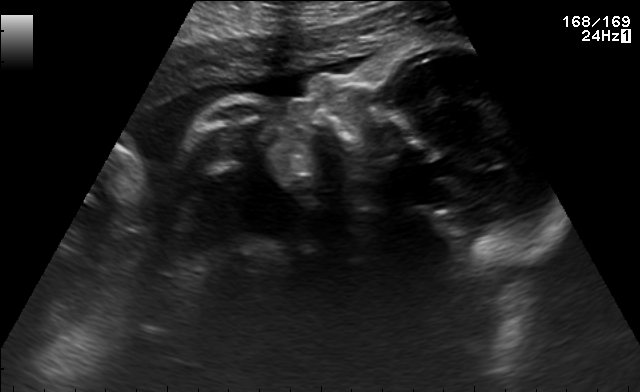
Identify the standard plane in this ultrasound image: fetal abdomen, fetal brain, fetal femur, fetal thorax, maternal cervix, or other. If it's fetal brain and one of the three standard brain planes (trans-thalamic, trans-cerebellum, trans-ventricular), name which.

Other